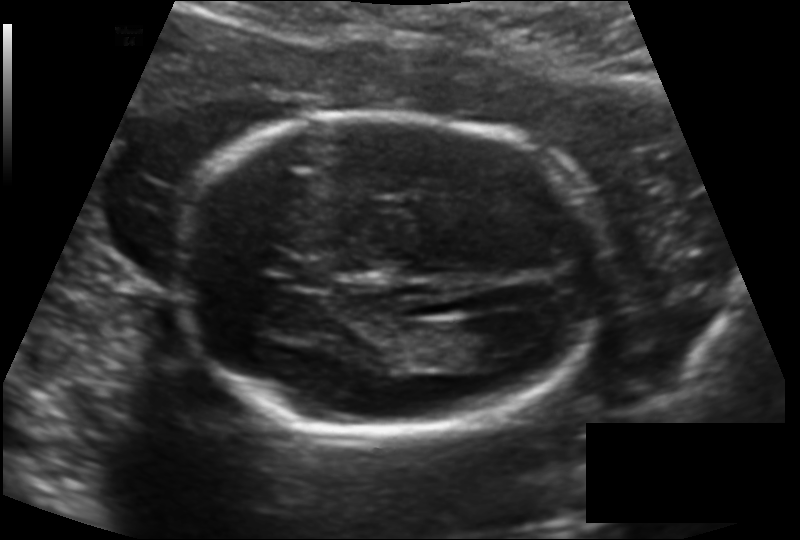
Estimate the fetal head circumference from this 2D ultrasound. Image width: 110.7 mm.

Head circumference: 170.4 mm.